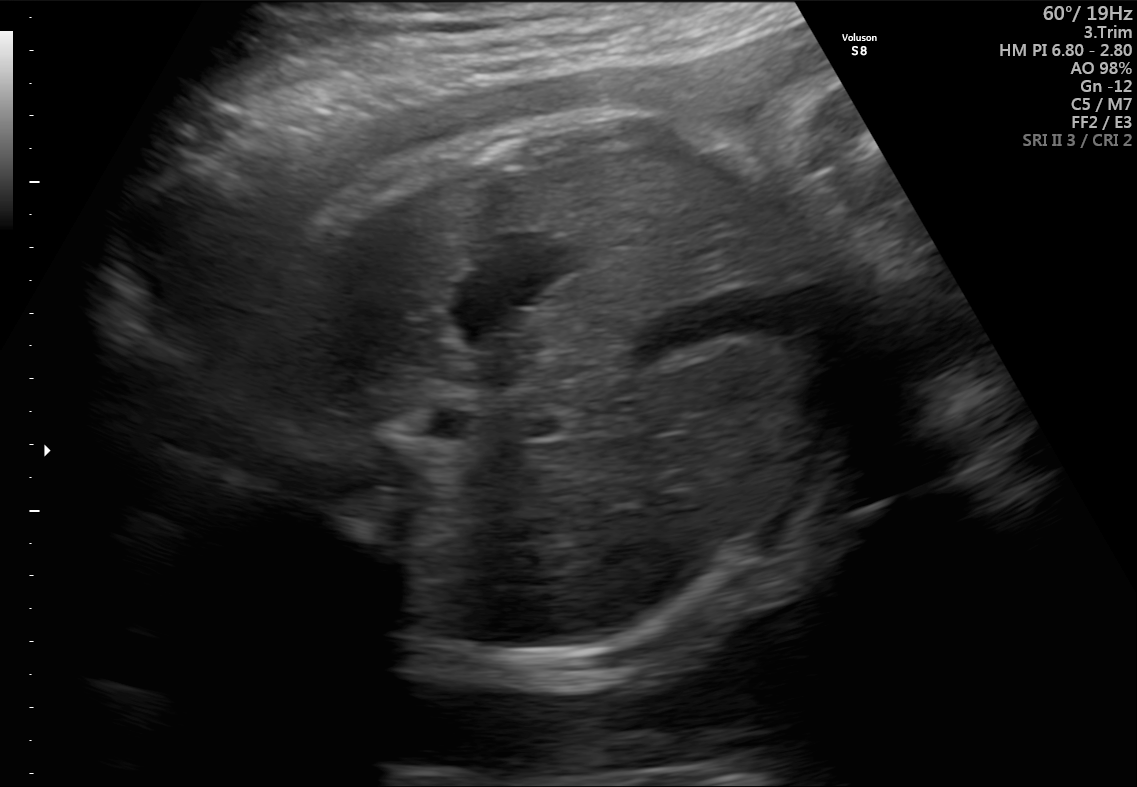
Identify the standard plane in this ultrasound image: fetal abdomen, fetal brain, fetal femur, fetal thorax, maternal cervix, or other. If it's fetal brain and one of the three standard brain planes (trans-thalamic, trans-cerebellum, trans-ventricular), name which.

Fetal abdomen